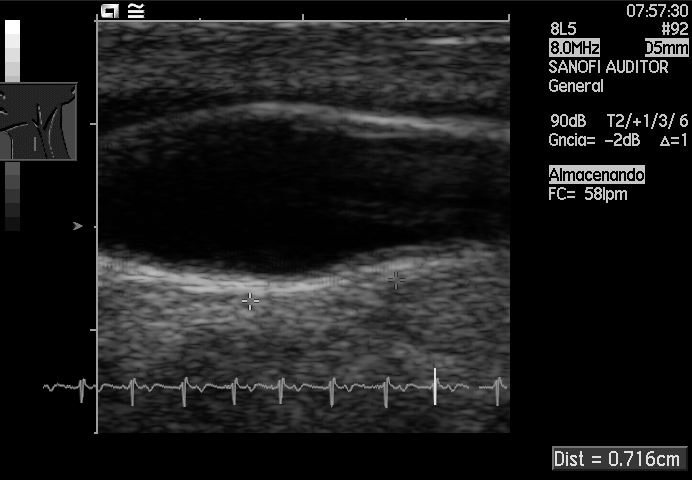
Identify the standard plane in this ultrasound image: fetal abdomen, fetal brain, fetal femur, fetal thorax, maternal cervix, or other. If it's fetal brain and one of the three standard brain planes (trans-thalamic, trans-cerebellum, trans-ventricular), name which.

Other